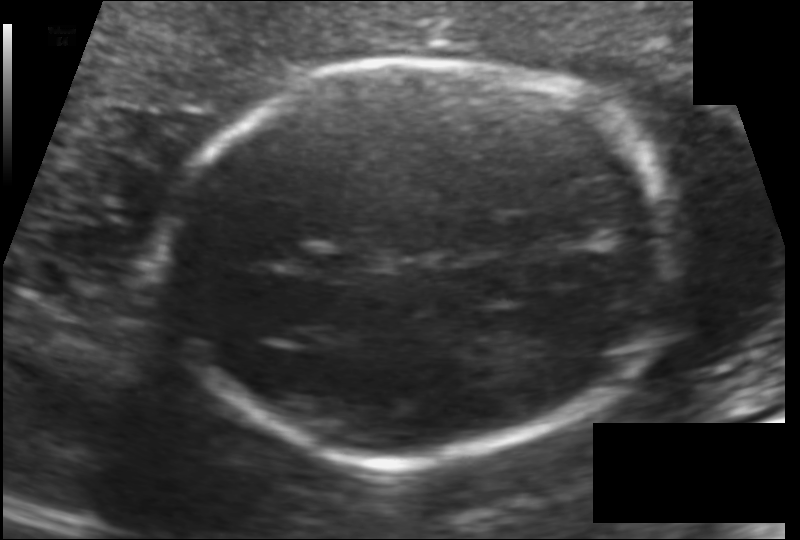
Estimate the fetal head circumference from this 2D ultrasound.

Head circumference: 176.9 mm (image width 95.9 mm).